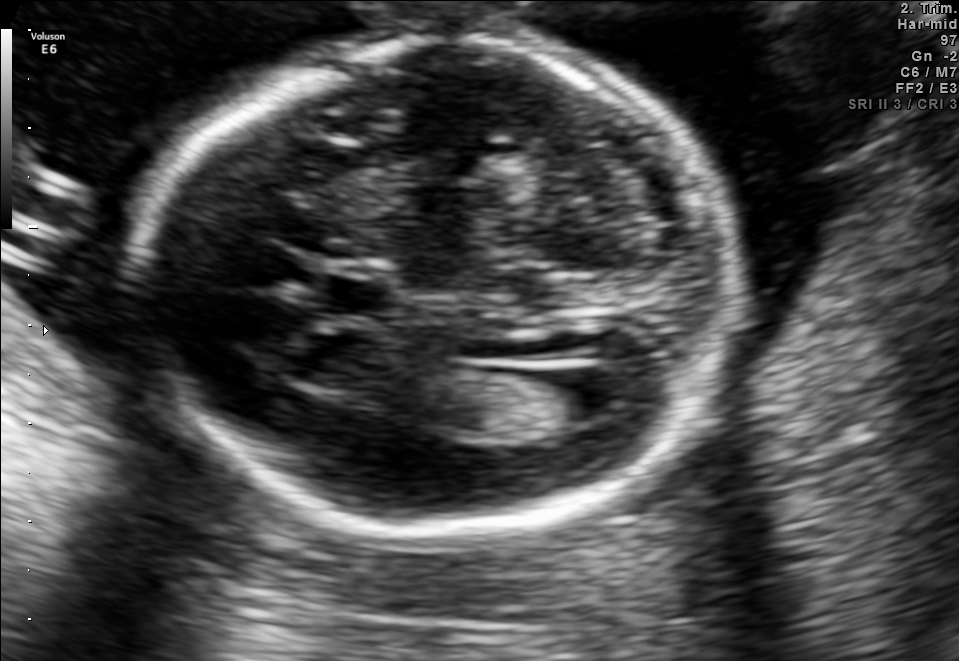
In this fetal brain, trans-ventricular plane, give the bounding box of the lateral ventricle.

[544,368,627,429]